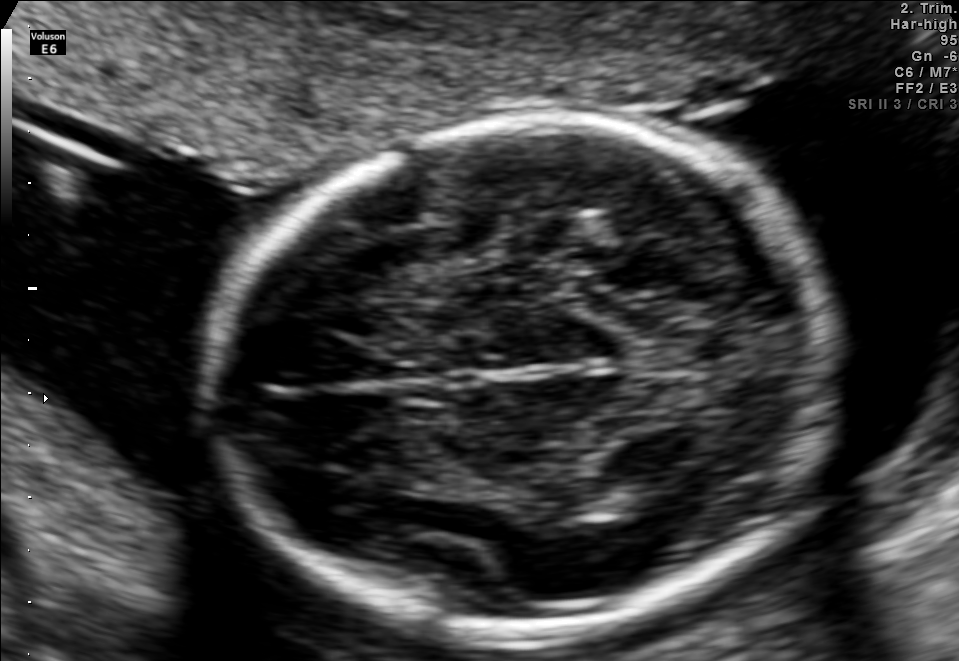
Fetal brain, trans-thalamic plane. Where is the fetal head?

Head bounding box: [211,118,830,633]